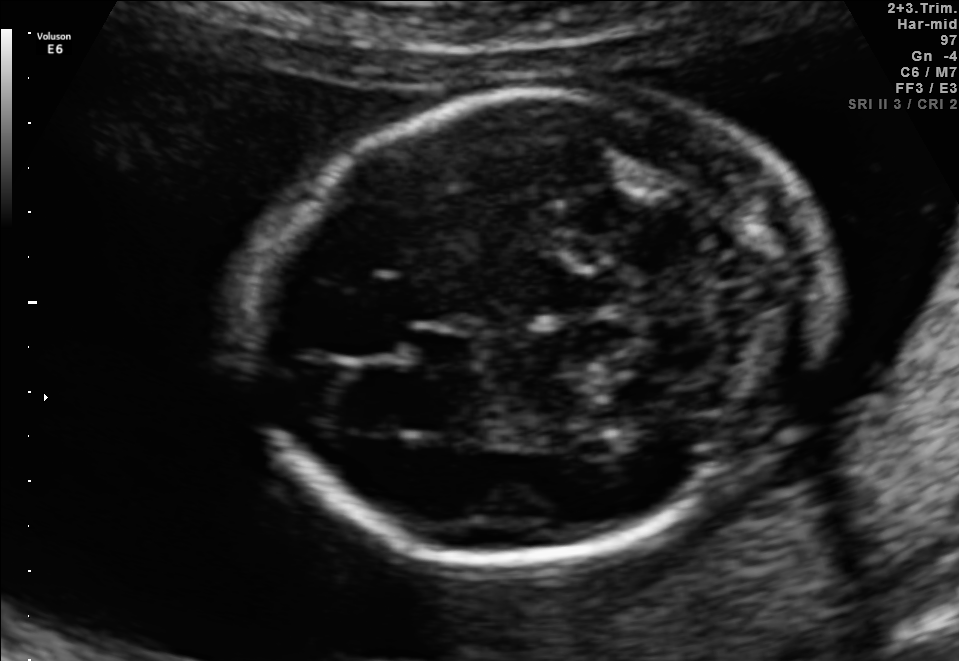
In this fetal brain, trans-cerebellum plane, give the bounding box of the fetal head.

[250,90,821,559]